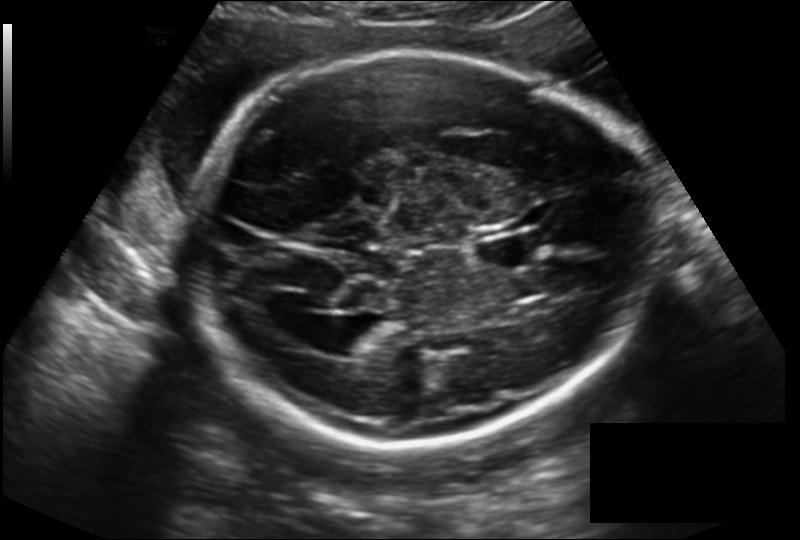
Measure the fetal head circumference shown in this ultrasound image. Image width: 155.0 mm.

Head circumference: 270.3 mm.